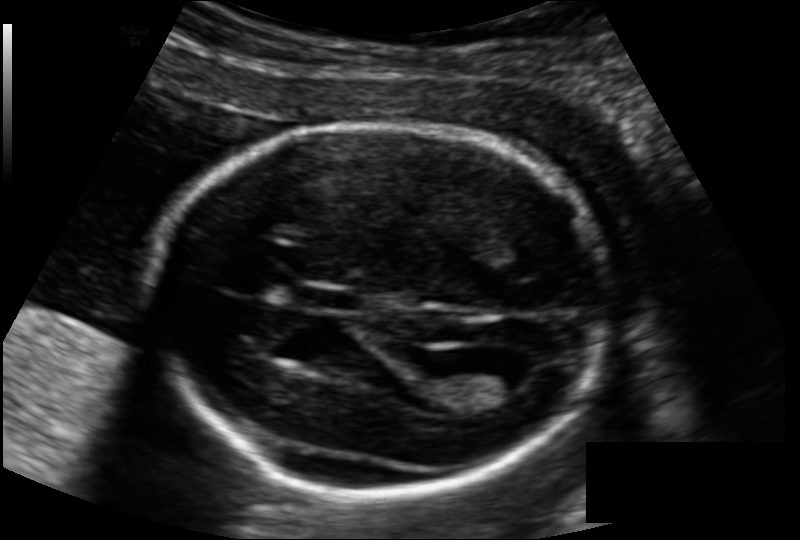
Fetal head ultrasound. Image width: 106.7 mm. Locate the fetal head and, if visible, the cavum septum pellucidum (CSP) and lateral ventricle (LV). Give bounding boxes as [x1,y1,x2,y2].

Head: [153,123,608,492]
CSP: [295,280,355,315]
Lateral ventricle: [467,350,539,407]